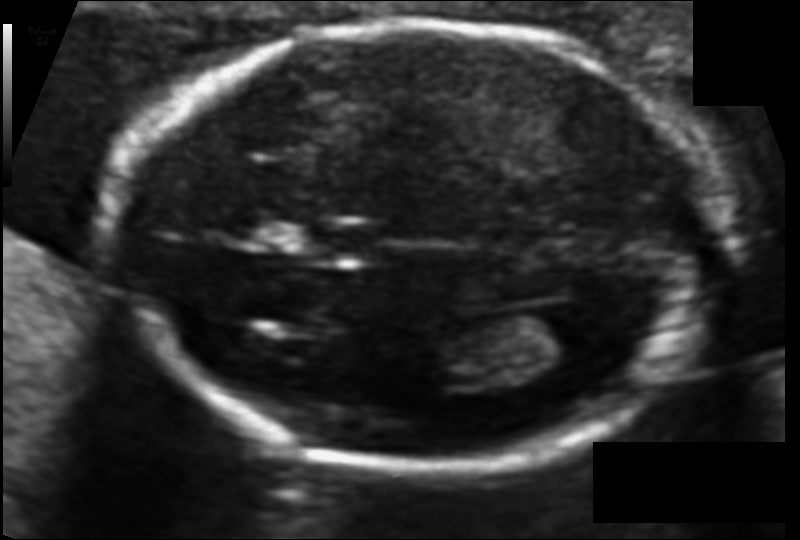
Fetal head ultrasound. Image width: 75.0 mm. Locate the lateral ventricle.

Lateral ventricle: [513,294,604,369]